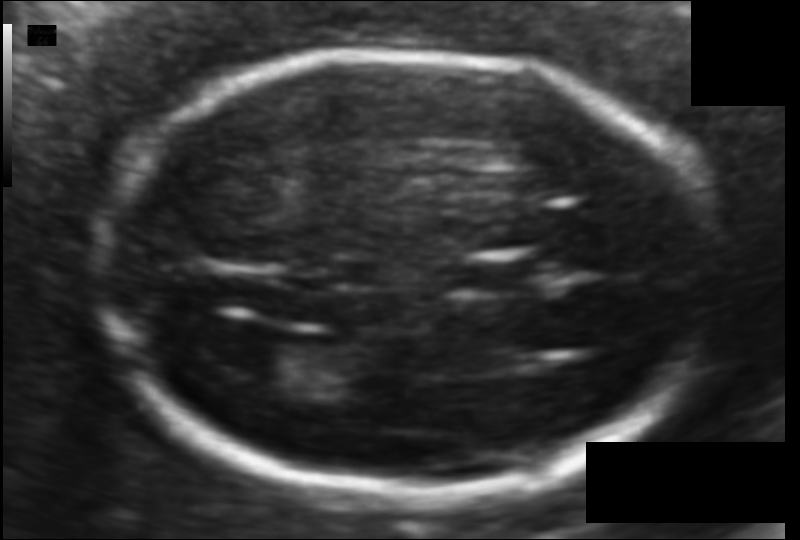
In this fetal head ultrasound, give bounding boxes for the head outline, cavum septum pellucidum (CSP), and lateral ventricle (LV), where visible. Image width: 75.4 mm.

Head: [103,52,713,499]
CSP: [470,256,541,294]
Lateral ventricle: [222,337,312,390]